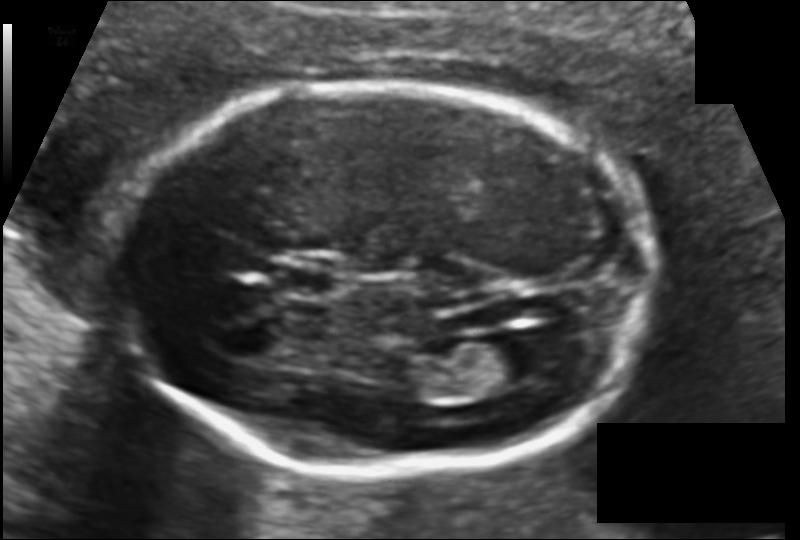
Fetal head ultrasound. Image width: 90.6 mm. Where is the lateral ventricle?

Lateral ventricle bounding box: [476,330,562,389]